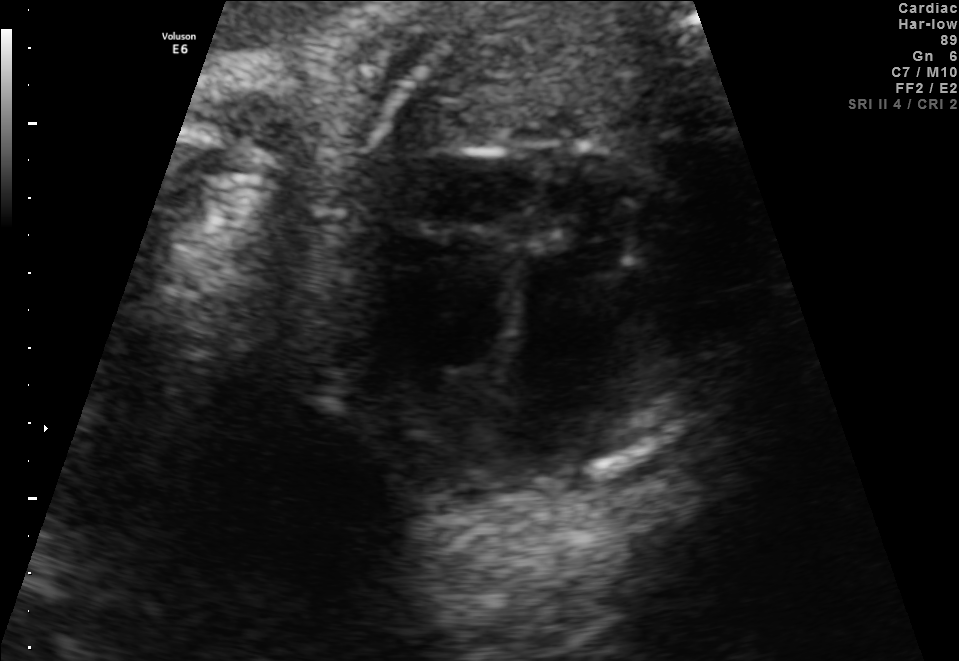
This is a 2D ultrasound frame. Does it show fetal abdomen, fetal brain, fetal femur, fetal thorax, maternal cervix, or other? If it's fetal brain and one of the three standard brain planes (trans-thalamic, trans-cerebellum, trans-ventricular), name which.

Fetal thorax